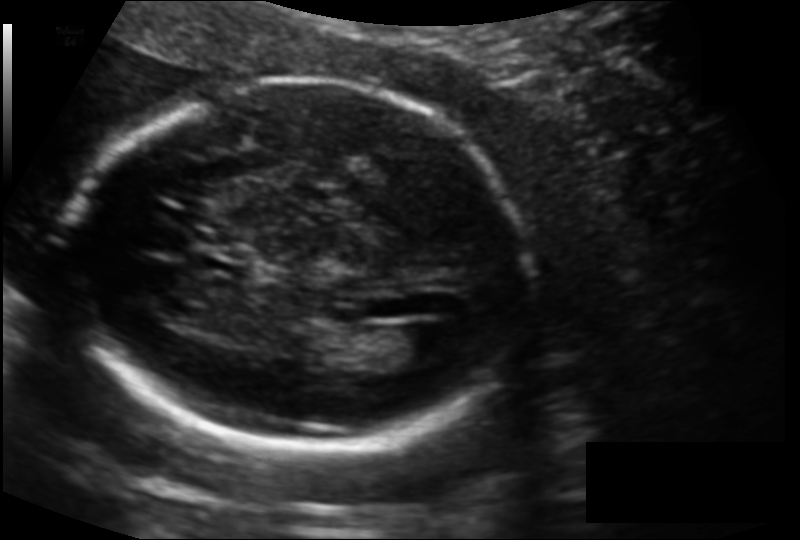
Estimate the fetal head circumference from this 2D ultrasound. Image width: 101.6 mm.

Head circumference: 168.7 mm.